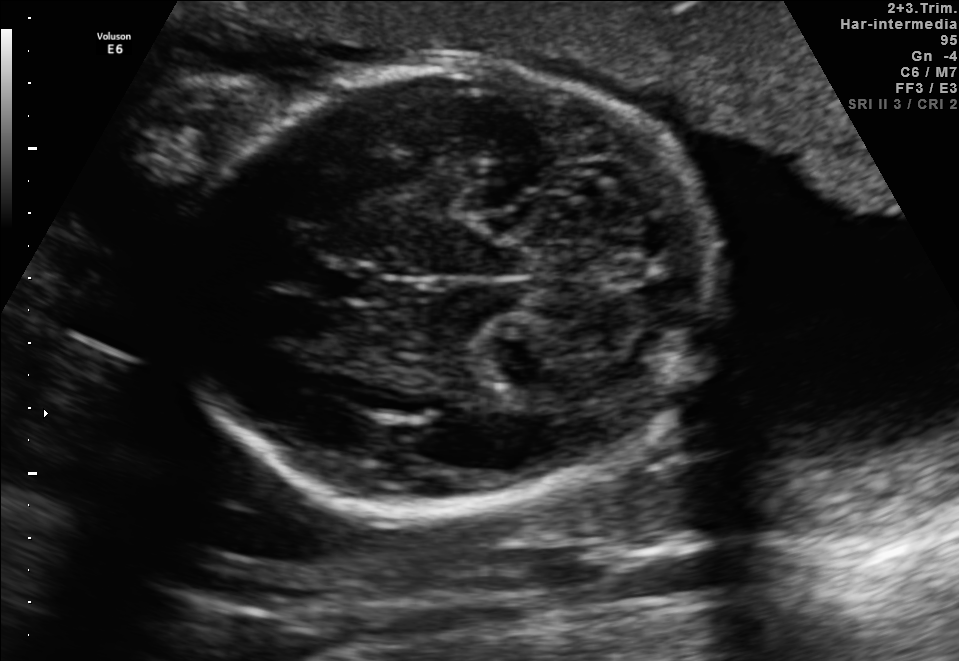
Which standard ultrasound plane is shown: fetal abdomen, fetal brain, fetal femur, fetal thorax, maternal cervix, or other? If it's fetal brain and one of the three standard brain planes (trans-thalamic, trans-cerebellum, trans-ventricular), name which.

Fetal brain (trans-cerebellum plane)